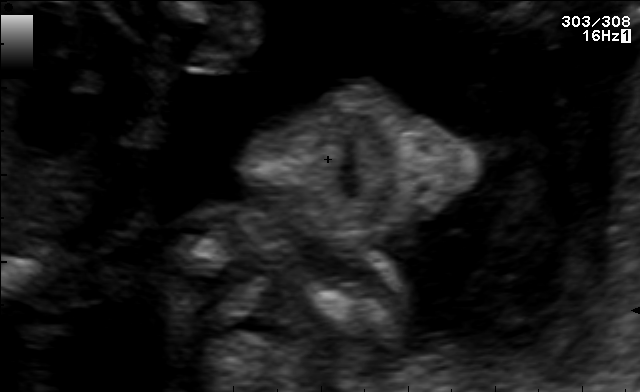
Which standard ultrasound plane is shown: fetal abdomen, fetal brain, fetal femur, fetal thorax, maternal cervix, or other? If it's fetal brain and one of the three standard brain planes (trans-thalamic, trans-cerebellum, trans-ventricular), name which.

Other